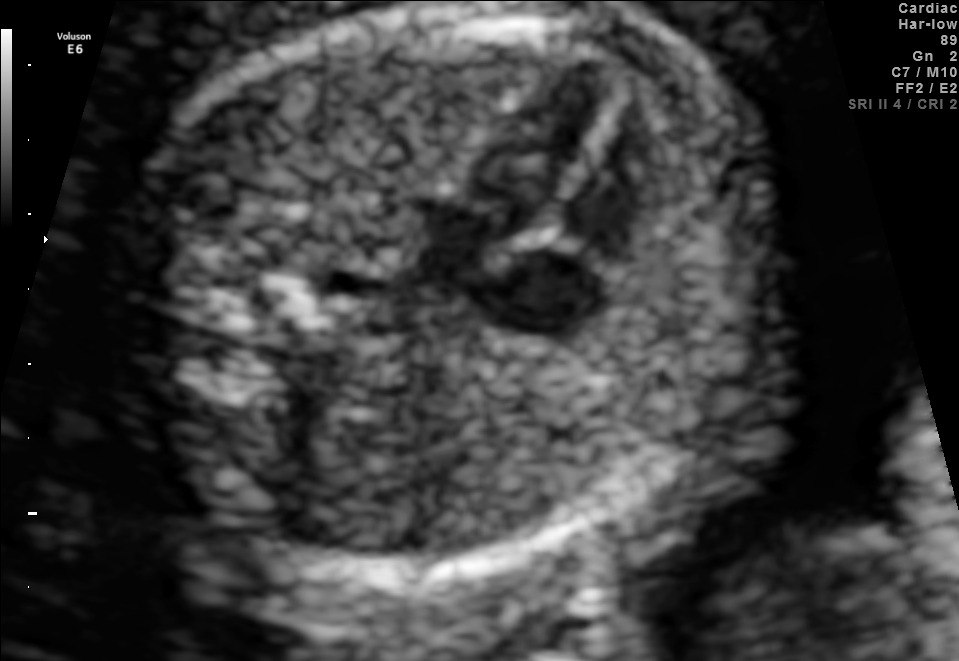
Identify the standard plane in this ultrasound image: fetal abdomen, fetal brain, fetal femur, fetal thorax, maternal cervix, or other. If it's fetal brain and one of the three standard brain planes (trans-thalamic, trans-cerebellum, trans-ventricular), name which.

Fetal thorax